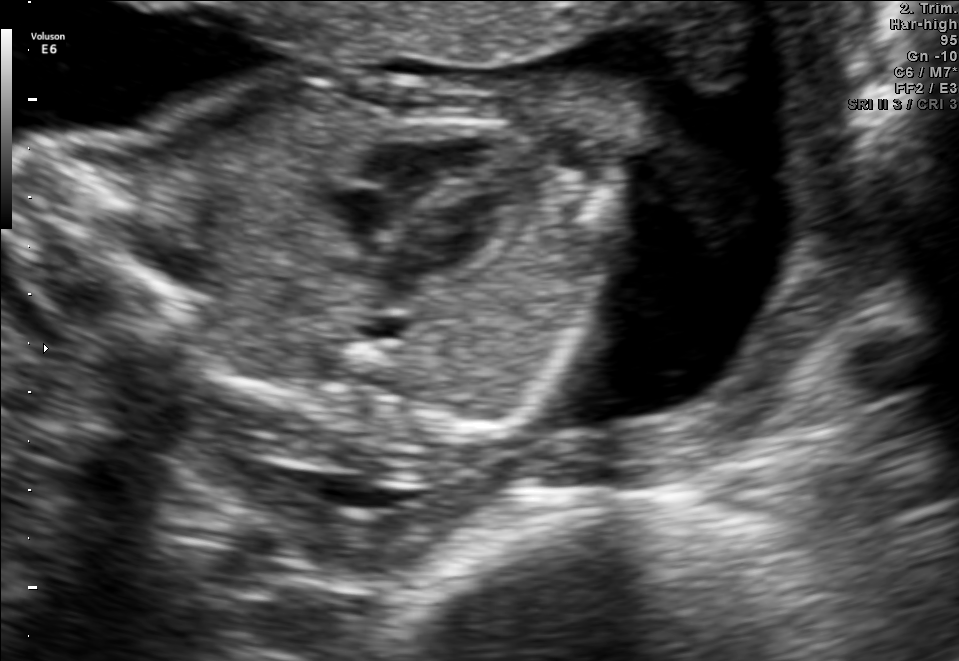
Classify this ultrasound image as one of these — fetal abdomen, fetal brain, fetal femur, fetal thorax, maternal cervix, or other. If it's fetal brain and one of the three standard brain planes (trans-thalamic, trans-cerebellum, trans-ventricular), name which.

Fetal thorax